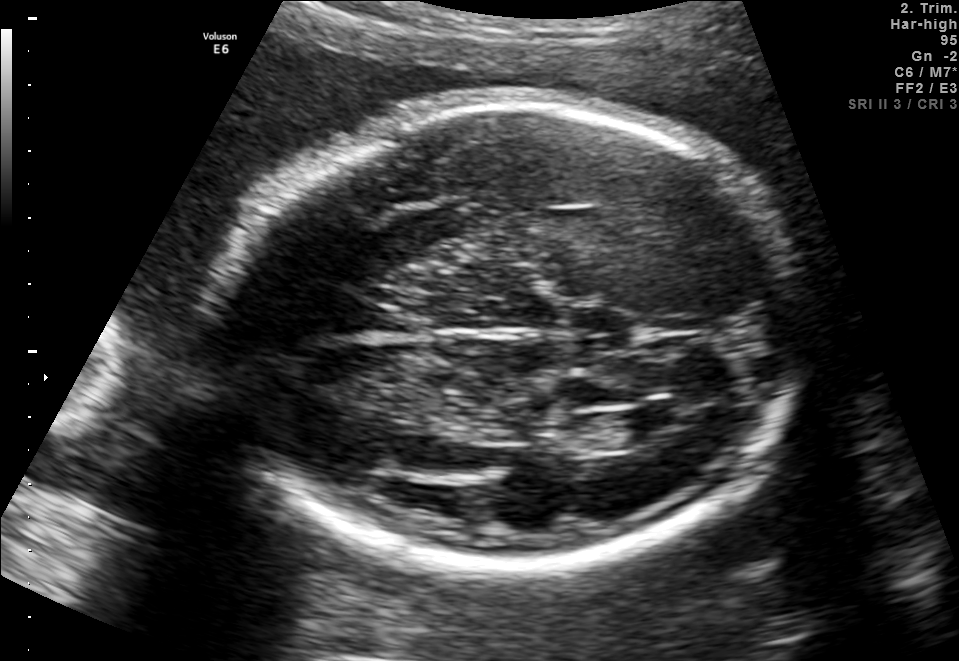
Fetal brain, trans-ventricular plane. Where is the fetal head?

Head bounding box: [203,100,820,573]